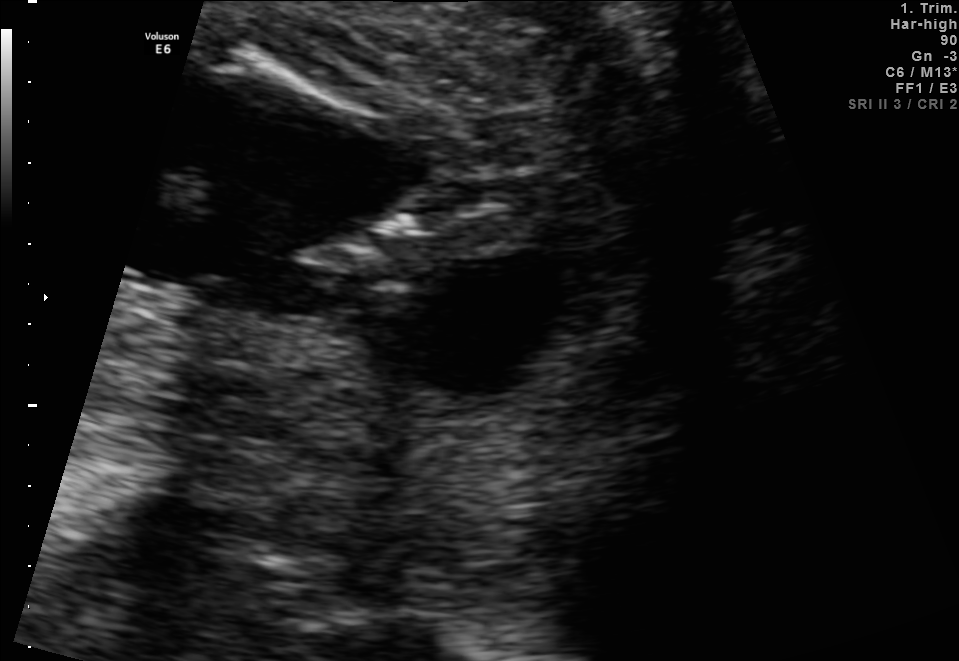
Classify this ultrasound image as one of these — fetal abdomen, fetal brain, fetal femur, fetal thorax, maternal cervix, or other. If it's fetal brain and one of the three standard brain planes (trans-thalamic, trans-cerebellum, trans-ventricular), name which.

Other